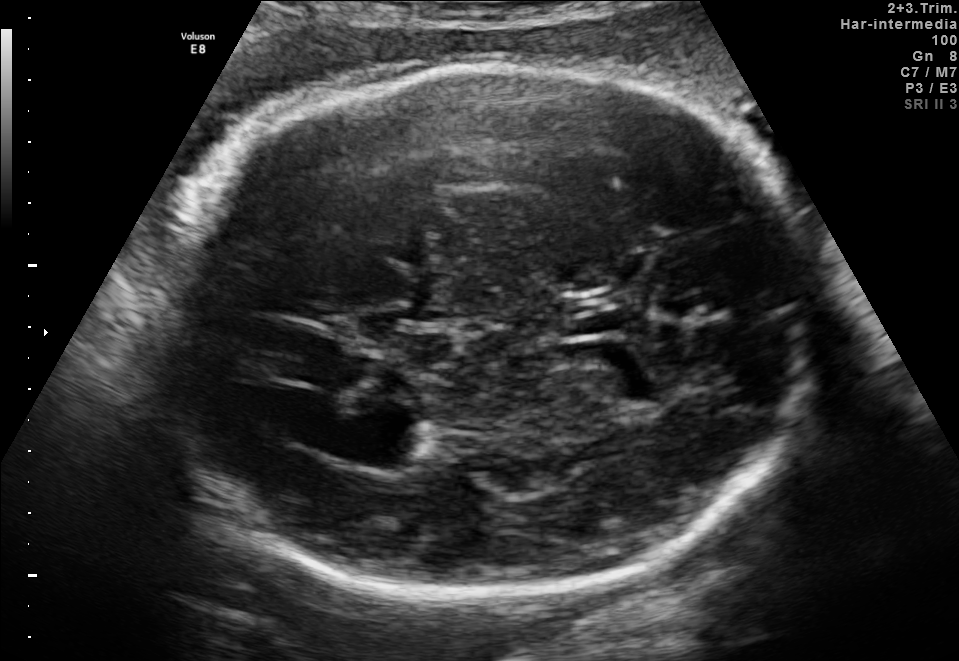
Fetal brain, trans-thalamic plane. Locate the lateral ventricle.

Lateral ventricle: [361,417,434,466]